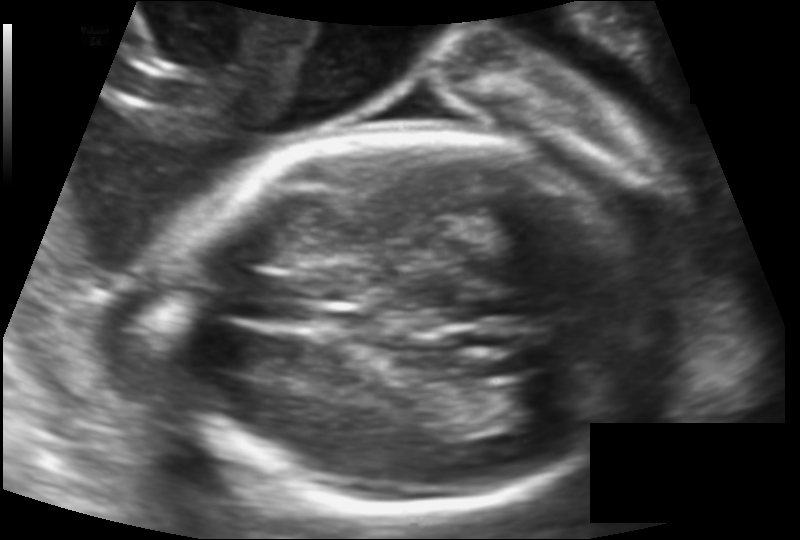
Fetal head ultrasound. Image width: 106.2 mm. Locate the fetal head and, if visible, the cavum septum pellucidum (CSP) and lateral ventricle (LV). Give bounding boxes as [x1,y1,x2,y2].

Head: [170,129,655,515]
Lateral ventricle: [497,372,578,428]